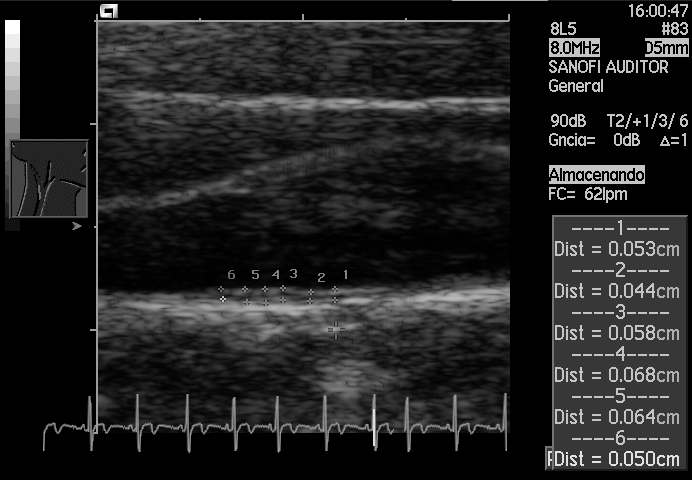
This is a 2D ultrasound frame. Does it show fetal abdomen, fetal brain, fetal femur, fetal thorax, maternal cervix, or other? If it's fetal brain and one of the three standard brain planes (trans-thalamic, trans-cerebellum, trans-ventricular), name which.

Other